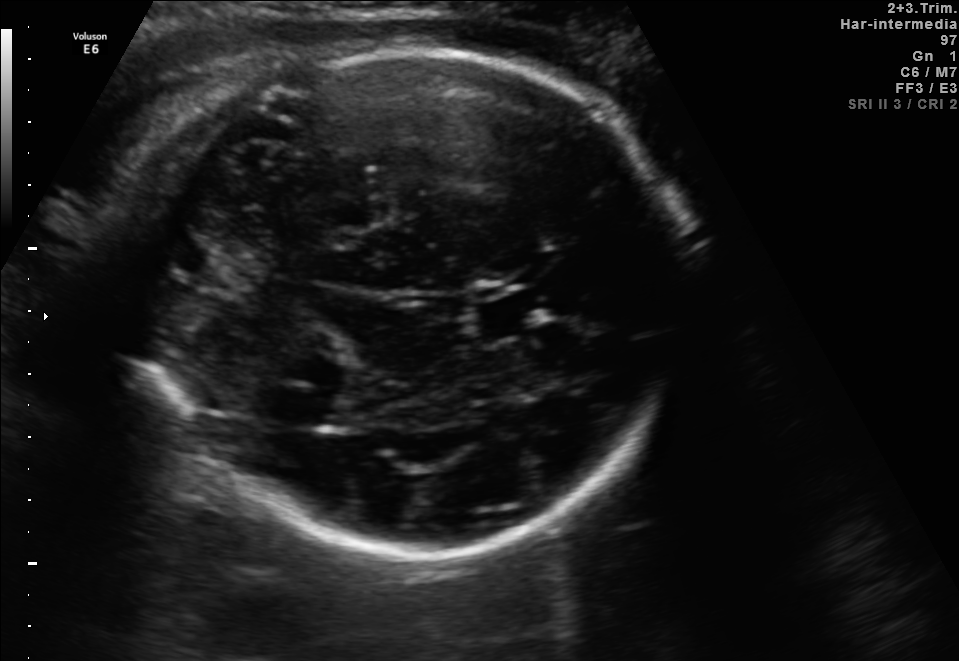
Fetal brain, trans-thalamic plane. Give [x1,y1,x2,y2] bounding boxes for each visible structure among: fetal head, CSP, LV.

Head: [139,46,678,563]
CSP: [474,289,546,342]
Lateral ventricle: [269,391,340,424]